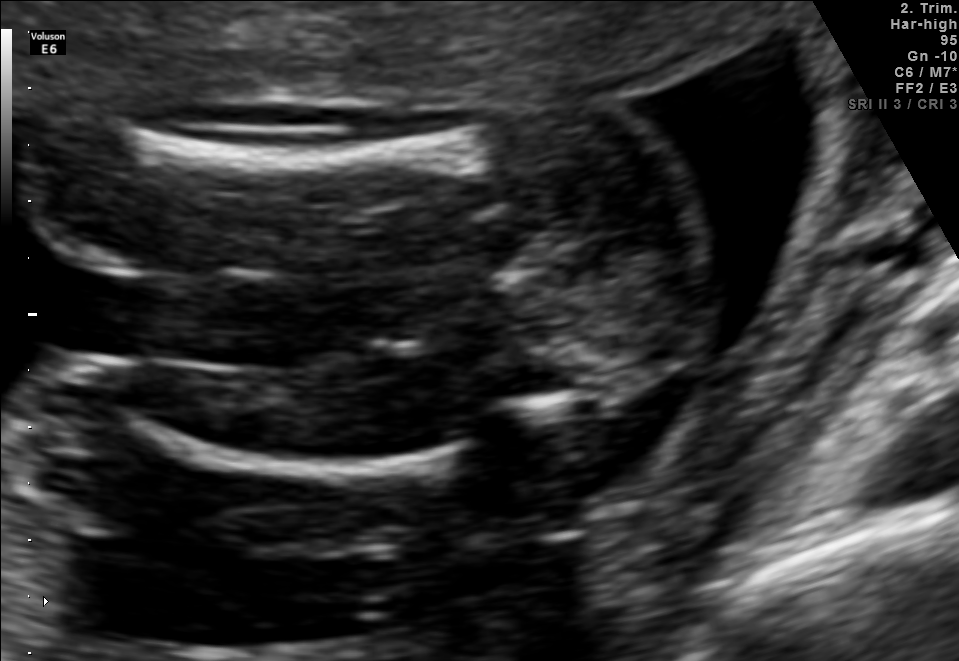
Identify the standard plane in this ultrasound image: fetal abdomen, fetal brain, fetal femur, fetal thorax, maternal cervix, or other. If it's fetal brain and one of the three standard brain planes (trans-thalamic, trans-cerebellum, trans-ventricular), name which.

Fetal femur